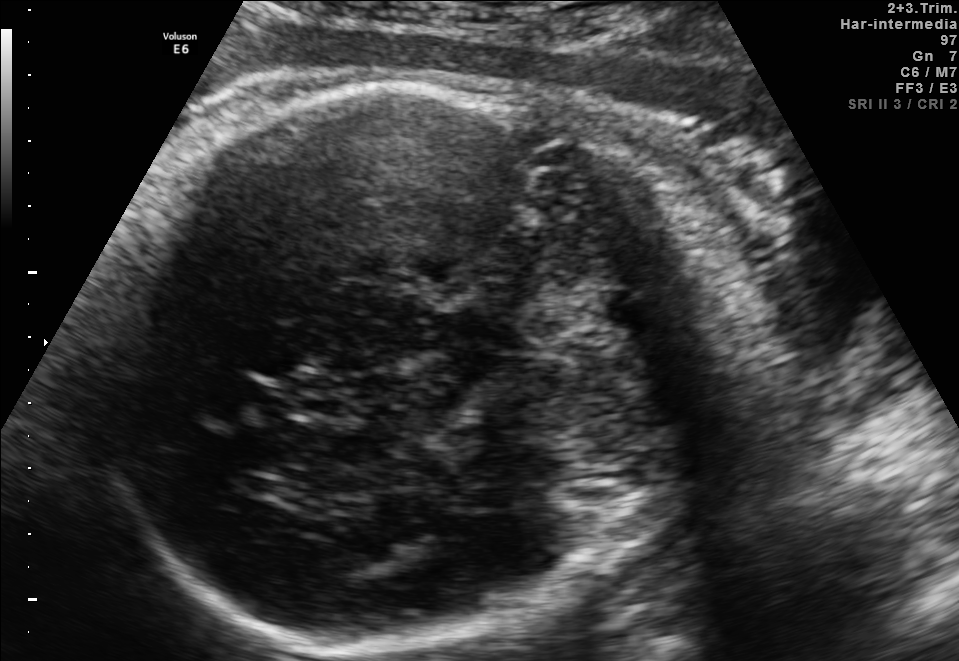
Fetal brain, trans-thalamic plane. Locate the fetal head and, if visible, the cavum septum pellucidum (CSP) and lateral ventricle (LV). Give bounding boxes as [x1,y1,x2,y2].

Head: [86,75,759,636]